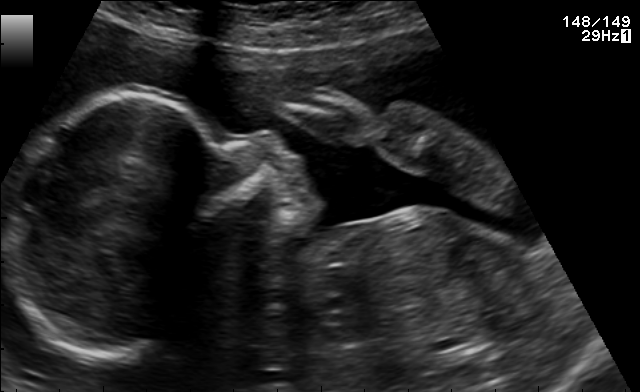
Identify the standard plane in this ultrasound image: fetal abdomen, fetal brain, fetal femur, fetal thorax, maternal cervix, or other. If it's fetal brain and one of the three standard brain planes (trans-thalamic, trans-cerebellum, trans-ventricular), name which.

Other